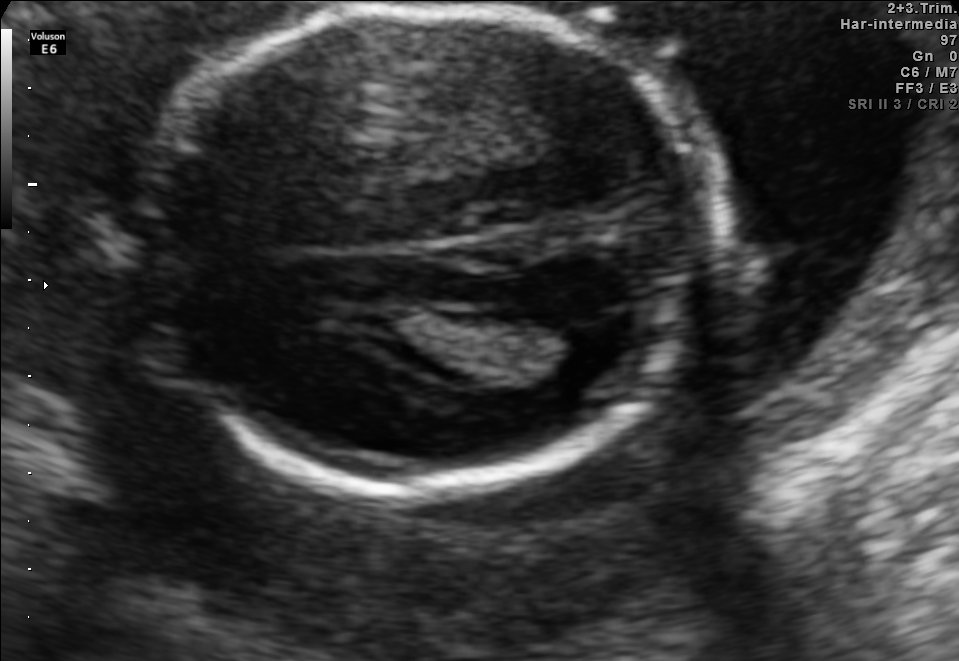
Fetal brain, trans-thalamic plane. Give [x1,y1,x2,y2] bounding boxes for each visible structure among: fetal head, CSP, LV.

Head: [147,7,708,492]